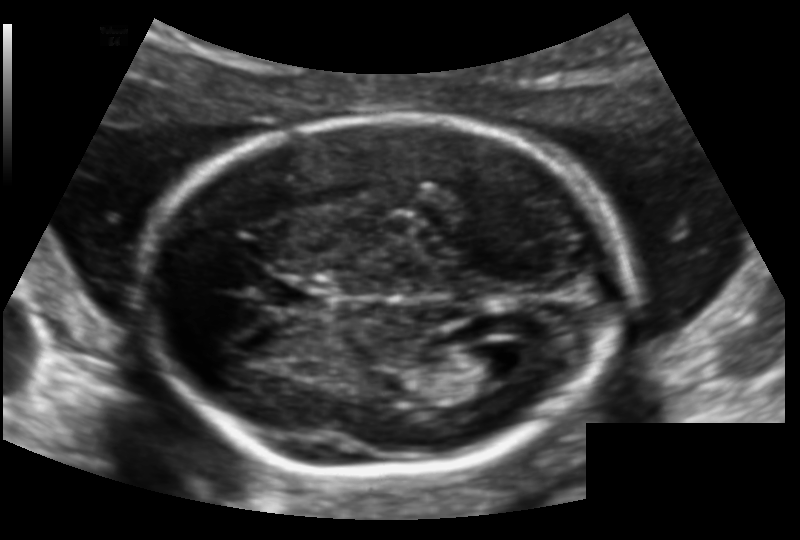
Fetal head ultrasound. Image width: 102.0 mm. Locate the fetal head.

Head: [145,115,623,477]